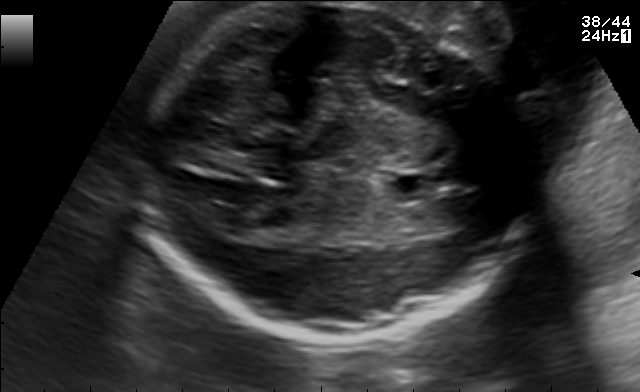
Fetal brain, trans-ventricular plane. Where is the fetal head?

Head bounding box: [133,7,544,346]